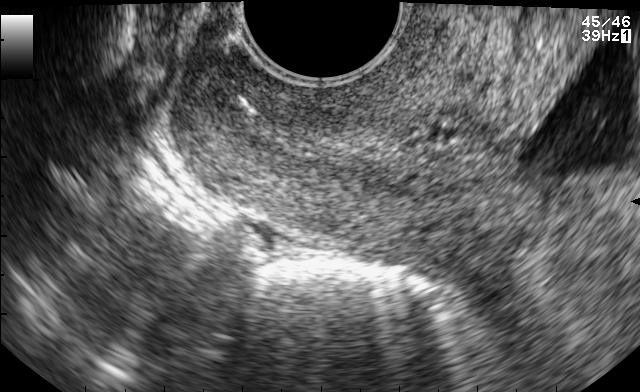
This is a 2D ultrasound frame. Does it show fetal abdomen, fetal brain, fetal femur, fetal thorax, maternal cervix, or other? If it's fetal brain and one of the three standard brain planes (trans-thalamic, trans-cerebellum, trans-ventricular), name which.

Maternal cervix